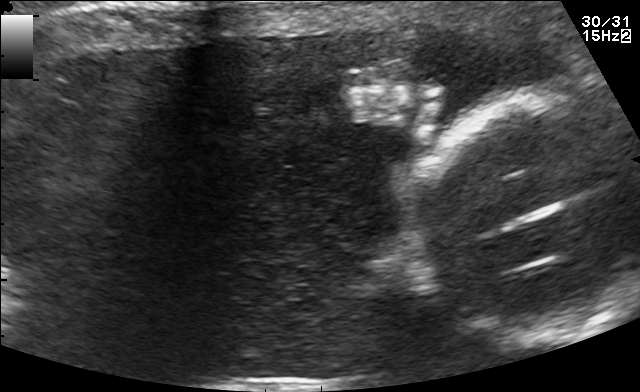
Classify this ultrasound image as one of these — fetal abdomen, fetal brain, fetal femur, fetal thorax, maternal cervix, or other. If it's fetal brain and one of the three standard brain planes (trans-thalamic, trans-cerebellum, trans-ventricular), name which.

Other